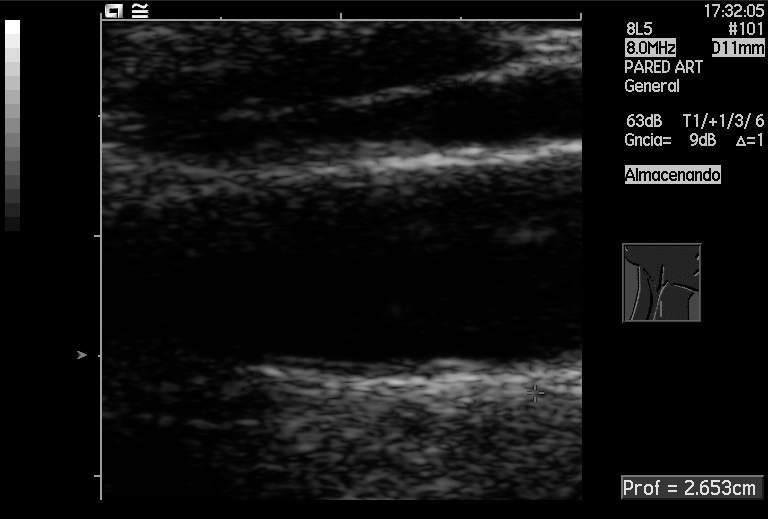
Which standard ultrasound plane is shown: fetal abdomen, fetal brain, fetal femur, fetal thorax, maternal cervix, or other? If it's fetal brain and one of the three standard brain planes (trans-thalamic, trans-cerebellum, trans-ventricular), name which.

Other